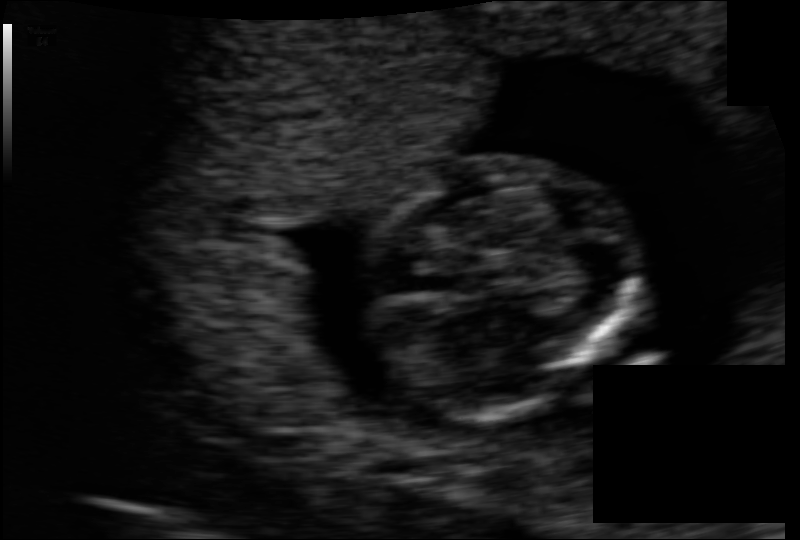
Fetal head ultrasound. Image width: 66.6 mm. Where is the fetal head?

Head bounding box: [361,153,629,415]